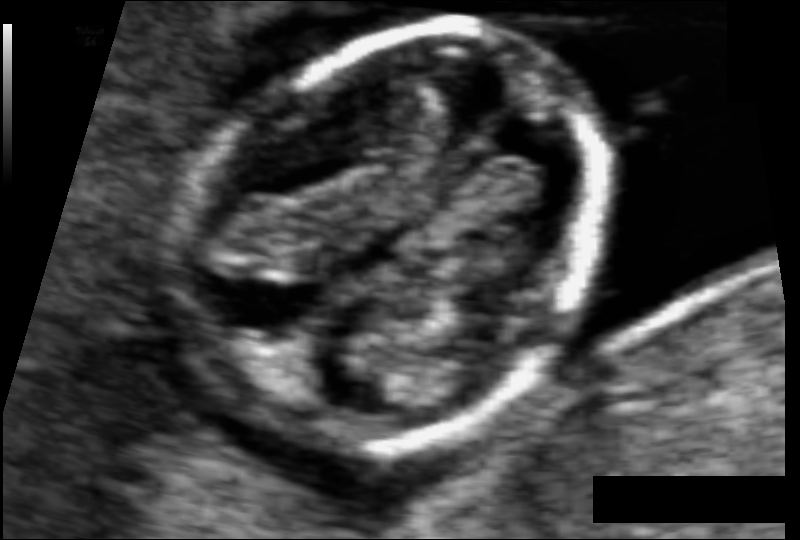
In this fetal head ultrasound, give the bounding box of the fetal head. Image width: 47.6 mm.

[189,29,610,448]